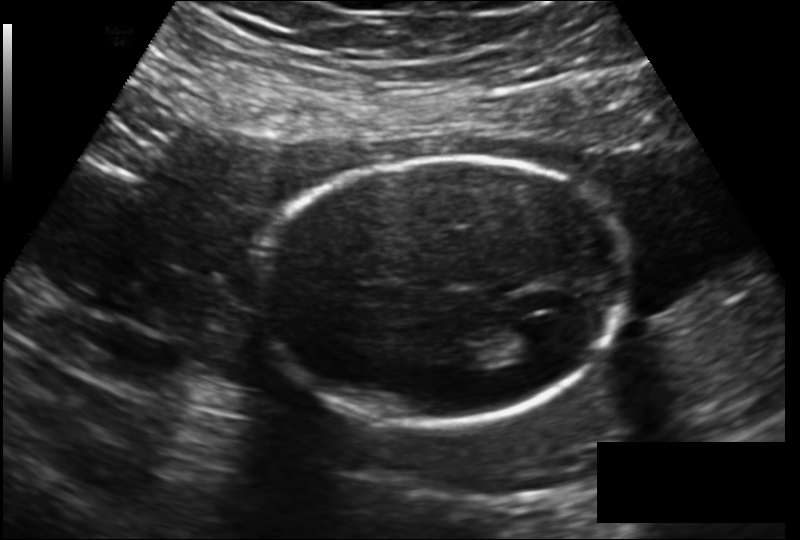
Fetal head ultrasound. Image width: 137.8 mm. Where is the fetal head?

Head bounding box: [262,154,628,425]